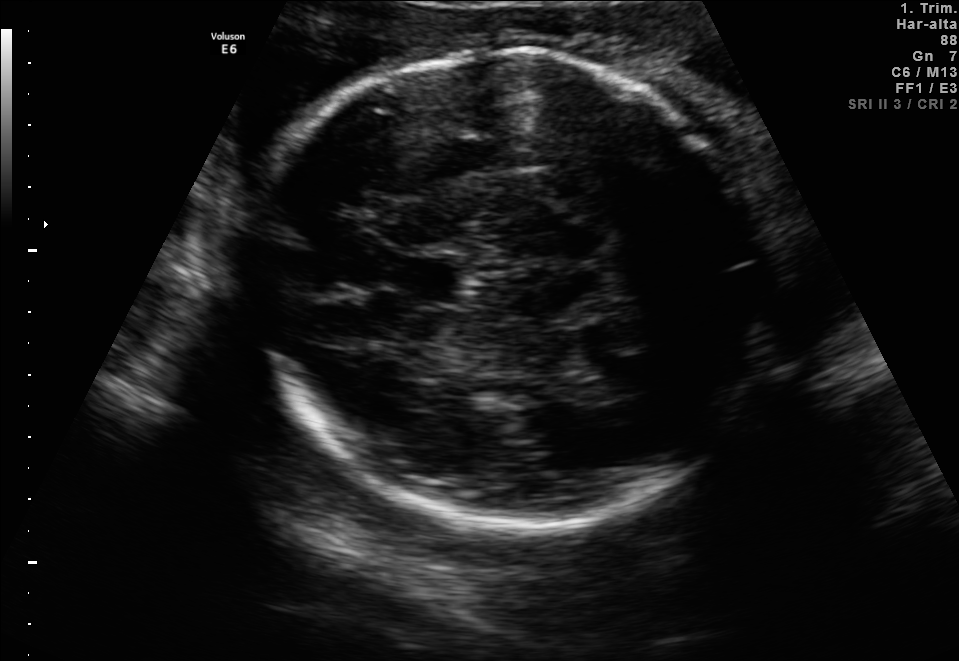
Fetal brain, trans-thalamic plane. Locate the fetal head.

Head: [250,50,765,529]